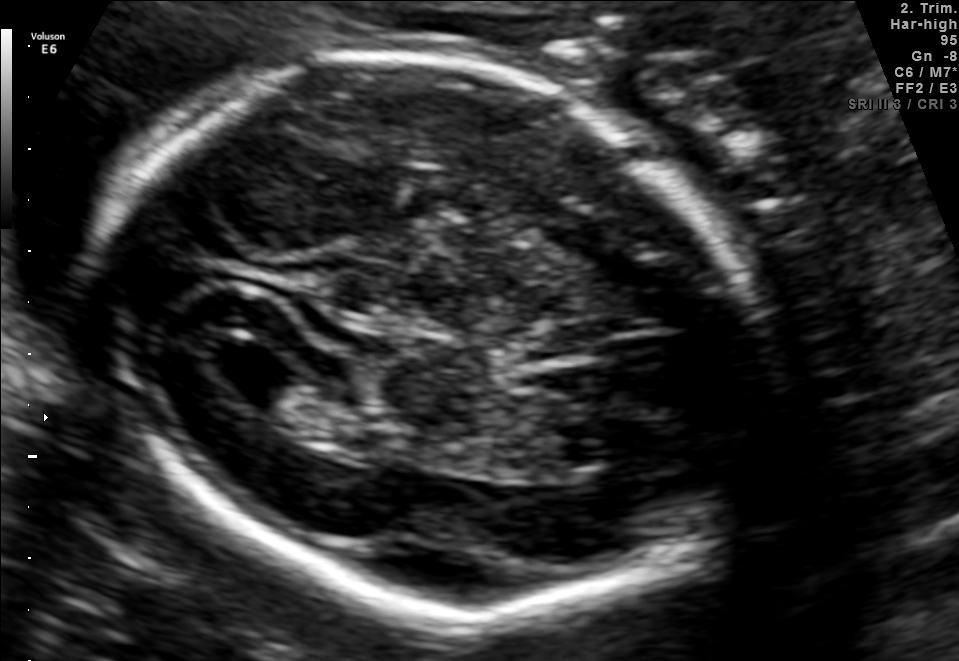
Fetal brain, trans-ventricular plane. Locate the fetal head.

Head: [83,41,788,638]